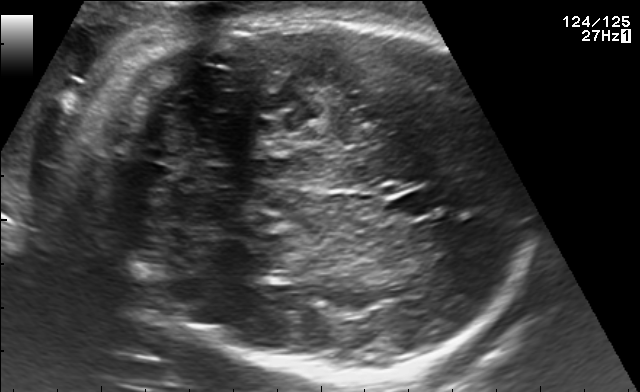
Fetal brain, trans-cerebellum plane. Locate the fetal head and, if visible, the cavum septum pellucidum (CSP) and lateral ventricle (LV). Give bounding boxes as [x1,y1,x2,y2].

Head: [113,16,519,387]
CSP: [382,184,441,230]